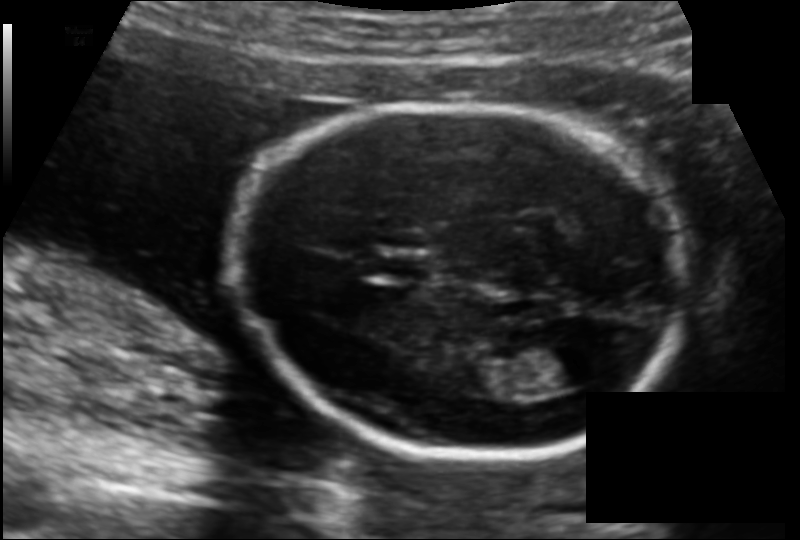
In this fetal head ultrasound, give the bounding box of the cavum septum pellucidum. Image width: 100.4 mm.

[378,253,433,280]